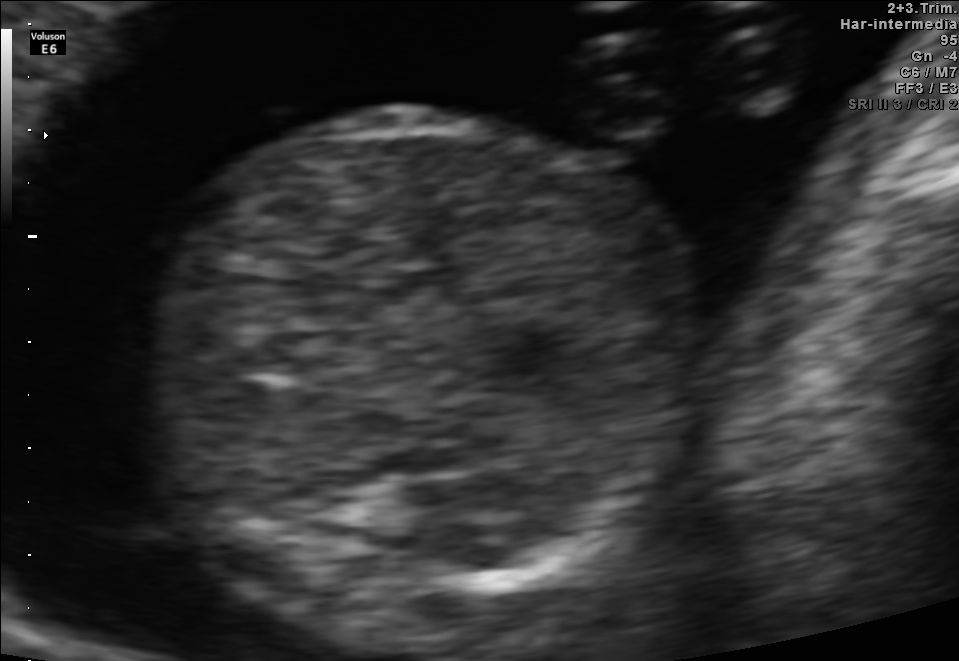
This is a 2D ultrasound frame. Does it show fetal abdomen, fetal brain, fetal femur, fetal thorax, maternal cervix, or other? If it's fetal brain and one of the three standard brain planes (trans-thalamic, trans-cerebellum, trans-ventricular), name which.

Fetal abdomen